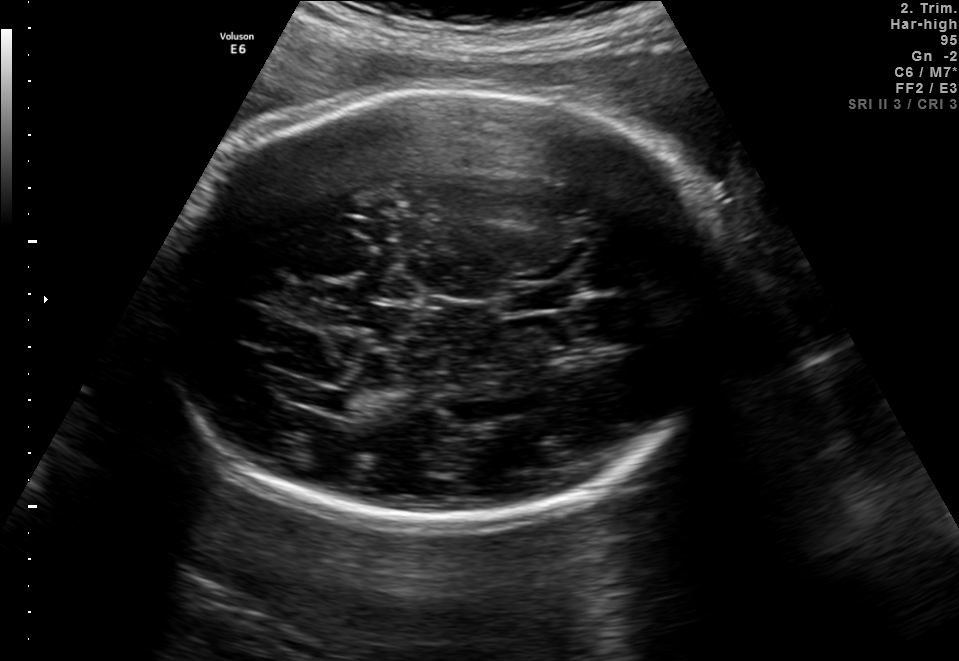
Fetal brain, trans-thalamic plane. Locate the lateral ventricle.

Lateral ventricle: [284,377,357,419]